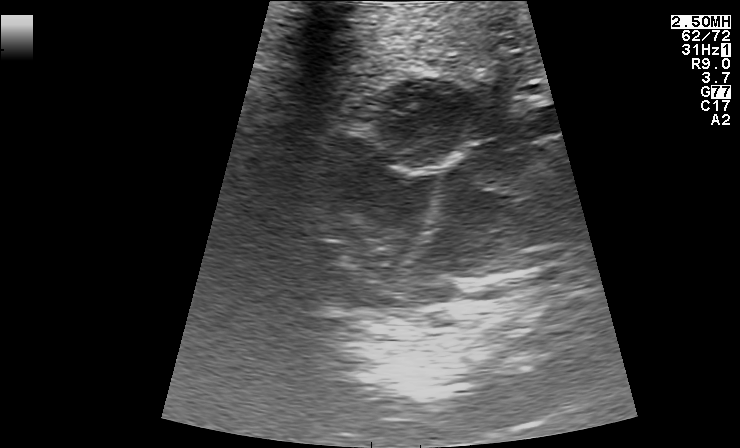
This is a 2D ultrasound frame. Does it show fetal abdomen, fetal brain, fetal femur, fetal thorax, maternal cervix, or other? If it's fetal brain and one of the three standard brain planes (trans-thalamic, trans-cerebellum, trans-ventricular), name which.

Fetal thorax